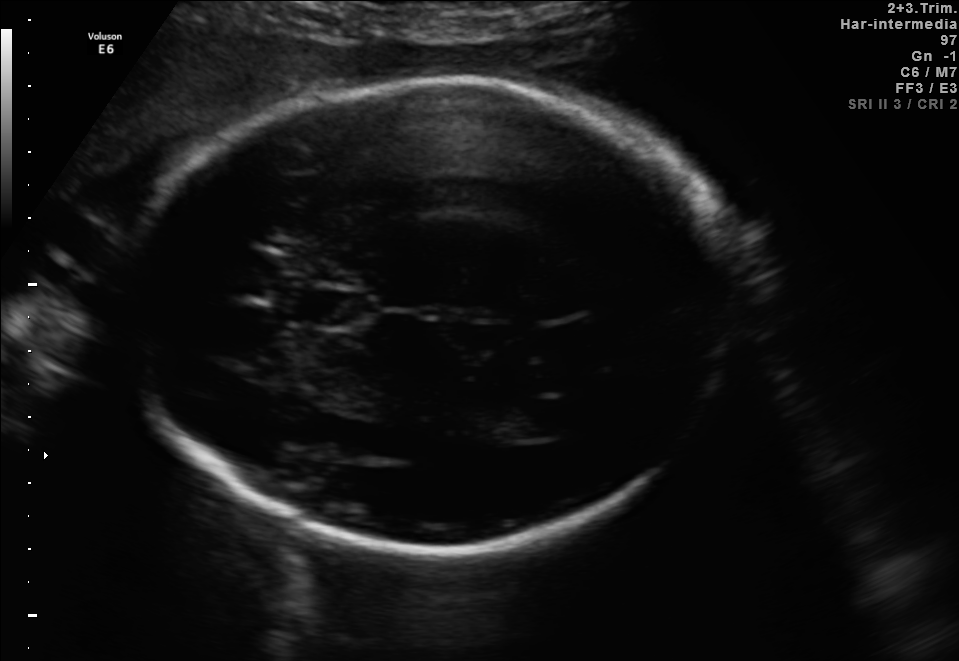
In this fetal brain, trans-thalamic plane, give the bounding box of the lateral ventricle.

[496,398,569,441]